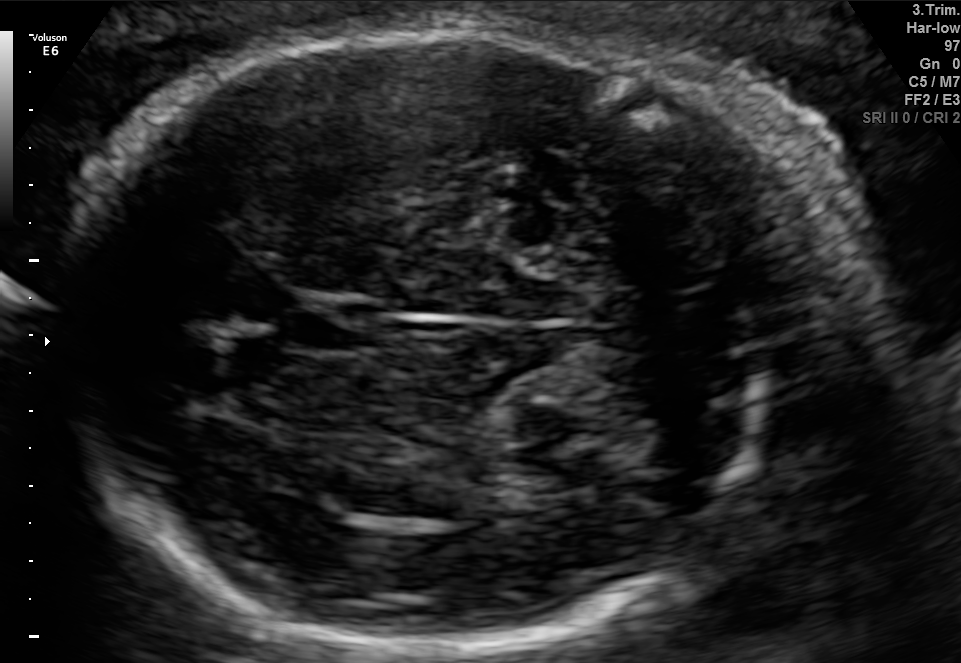
Fetal brain, trans-cerebellum plane. Locate the fetal head.

Head: [61,26,816,643]